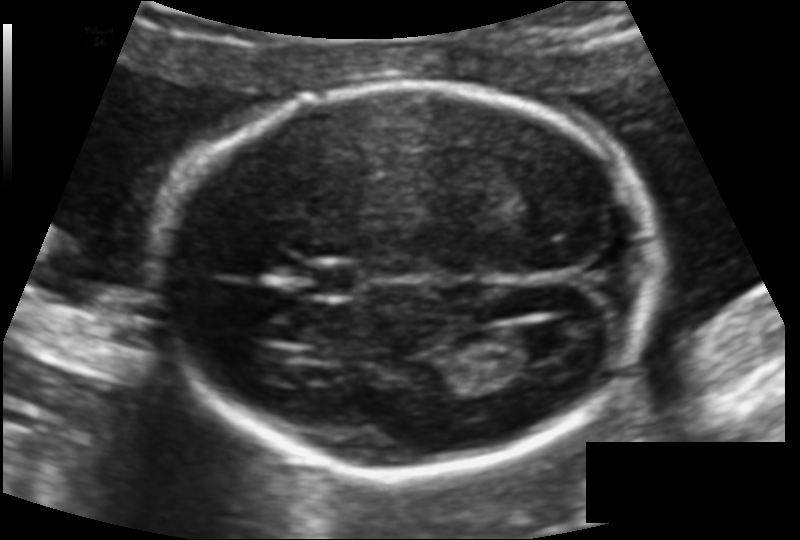
Fetal head ultrasound. Image width: 93.9 mm. Locate the fetal head.

Head: [162,83,653,472]